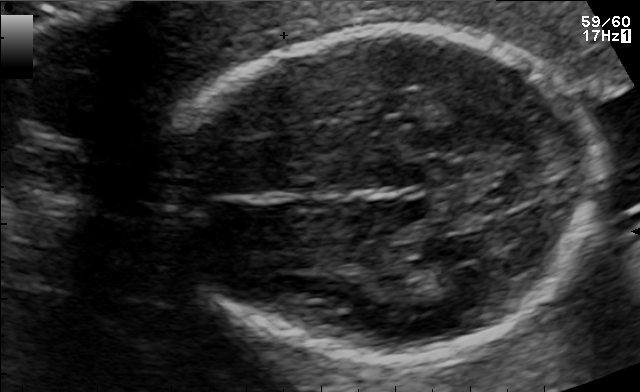
In this fetal brain, trans-thalamic plane, give the bounding box of the fetal head.

[169,27,599,362]